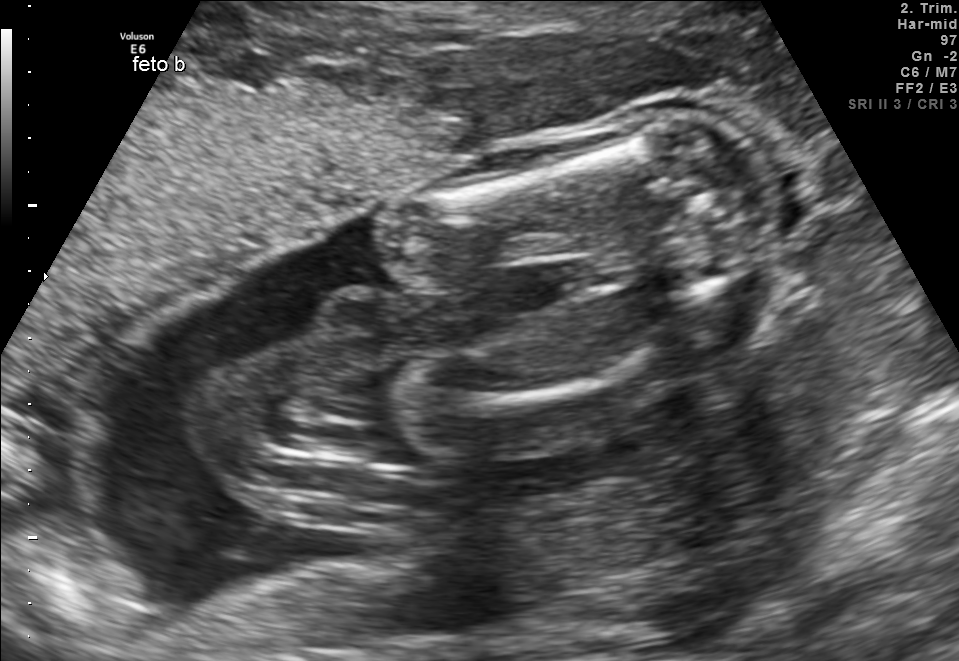
Identify the standard plane in this ultrasound image: fetal abdomen, fetal brain, fetal femur, fetal thorax, maternal cervix, or other. If it's fetal brain and one of the three standard brain planes (trans-thalamic, trans-cerebellum, trans-ventricular), name which.

Fetal femur